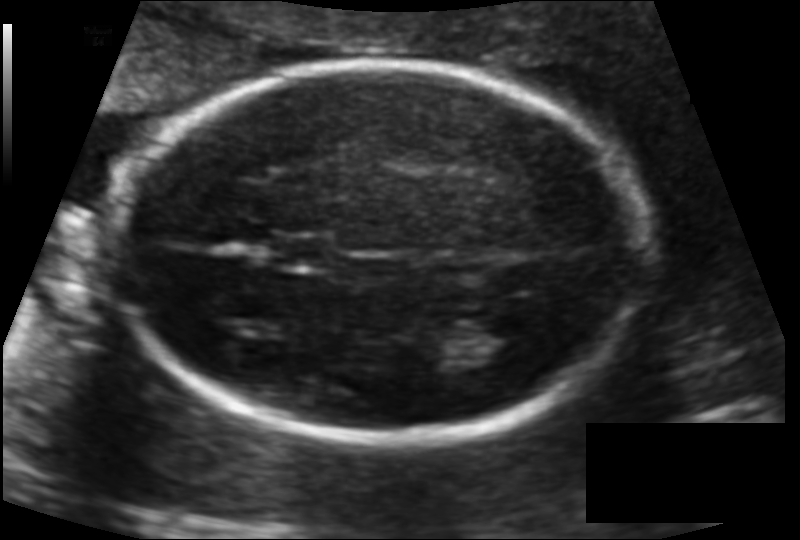
In this fetal head ultrasound, give the bounding box of the lateral ventricle. Image width: 91.7 mm.

[458,315,538,371]